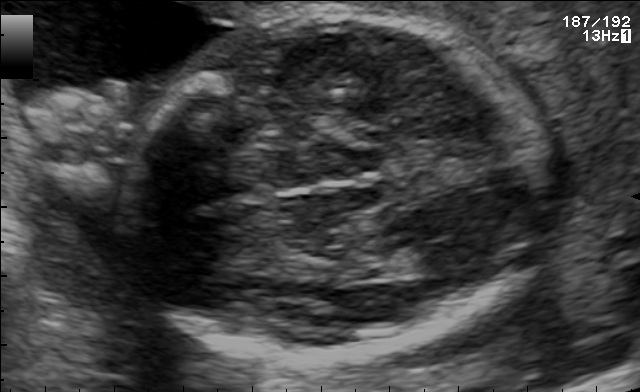
This is a 2D ultrasound frame. Does it show fetal abdomen, fetal brain, fetal femur, fetal thorax, maternal cervix, or other? If it's fetal brain and one of the three standard brain planes (trans-thalamic, trans-cerebellum, trans-ventricular), name which.

Fetal brain (trans-thalamic plane)